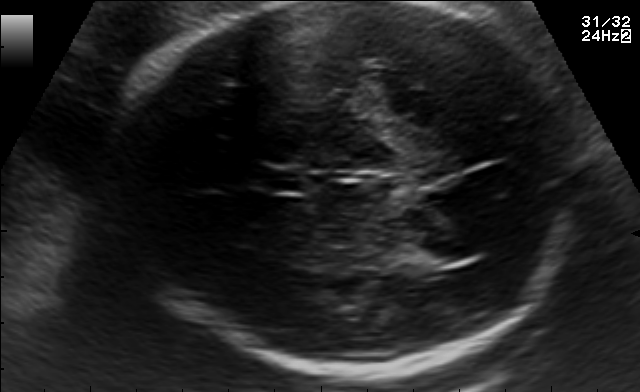
In this fetal brain, trans-thalamic plane, give the bounding box of the cavum septum pellucidum.

[267,168,307,192]